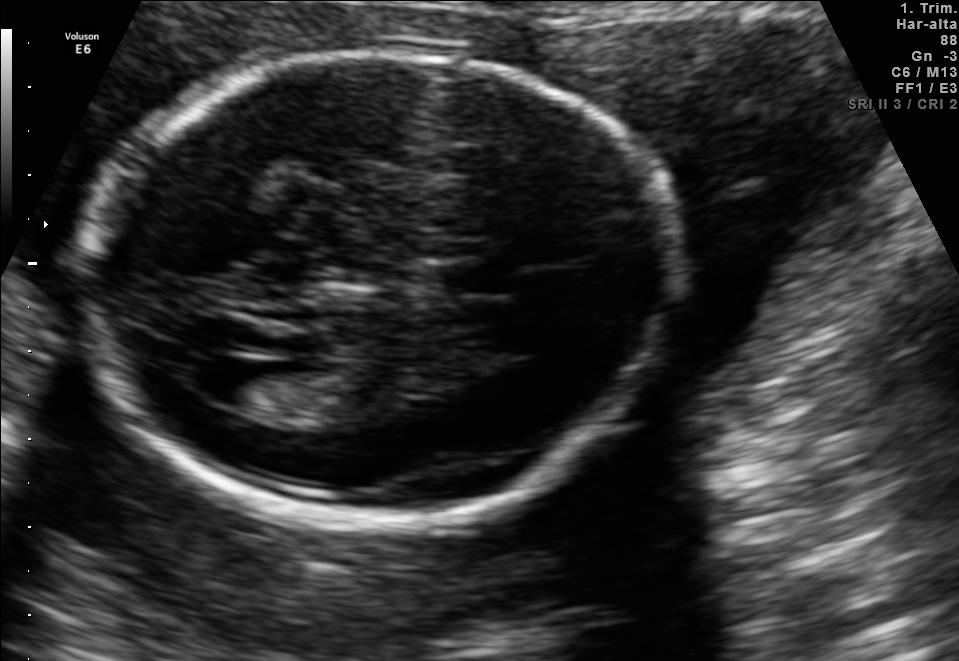
Fetal brain, trans-ventricular plane. Where is the fetal head?

Head bounding box: [67,46,692,527]